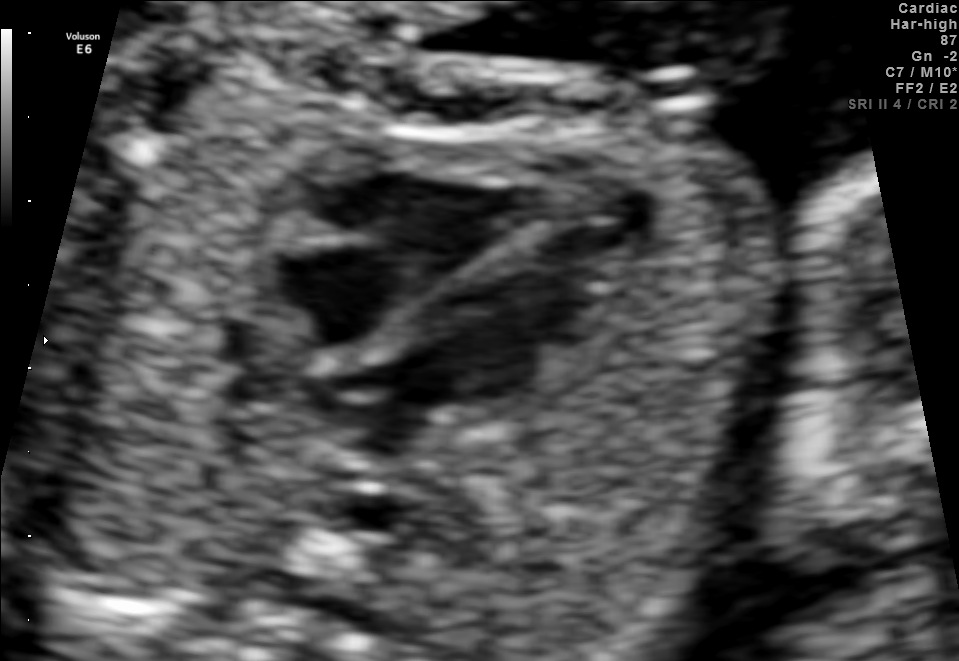
Which standard ultrasound plane is shown: fetal abdomen, fetal brain, fetal femur, fetal thorax, maternal cervix, or other? If it's fetal brain and one of the three standard brain planes (trans-thalamic, trans-cerebellum, trans-ventricular), name which.

Fetal thorax